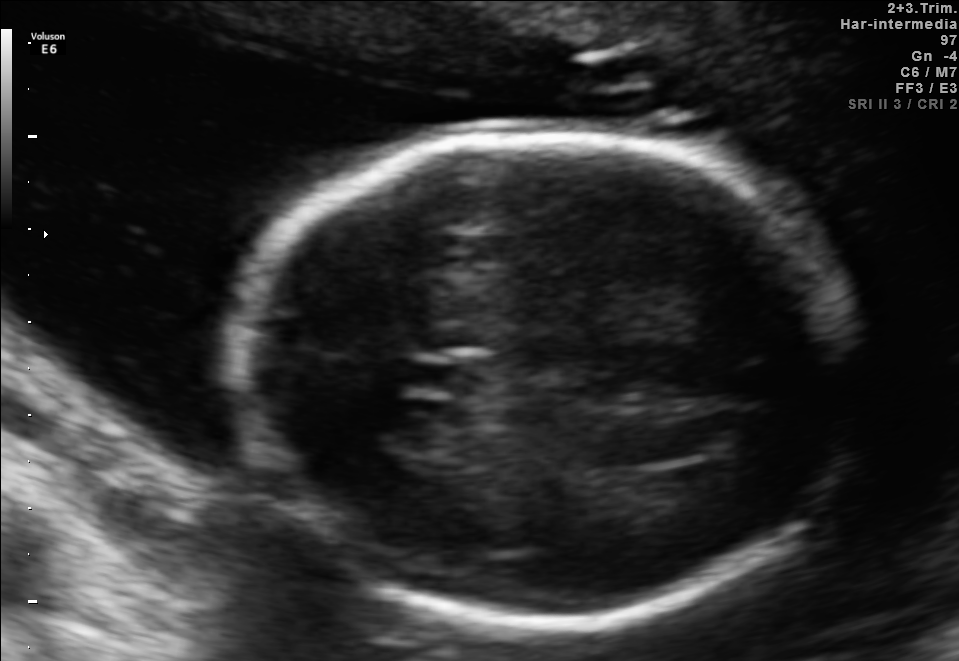
In this fetal brain, trans-thalamic plane, give the bounding box of the cavum septum pellucidum.

[401,362,468,392]